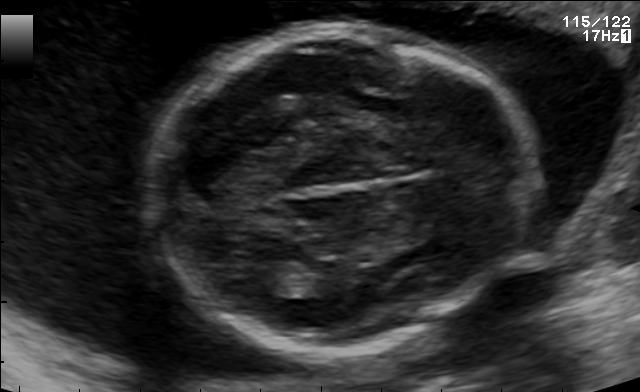
Fetal brain, trans-thalamic plane. Locate the fetal head and, if visible, the cavum septum pellucidum (CSP) and lateral ventricle (LV). Give bounding boxes as [x1,y1,x2,y2].

Head: [153,27,543,347]